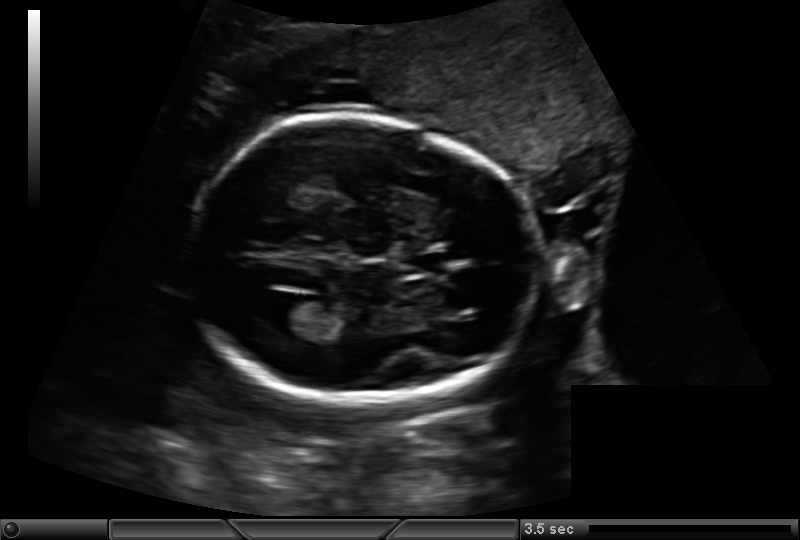
From this fetal ultrasound, estimate the head circumference (image width 126.8 mm).

Head circumference: 163.1 mm.